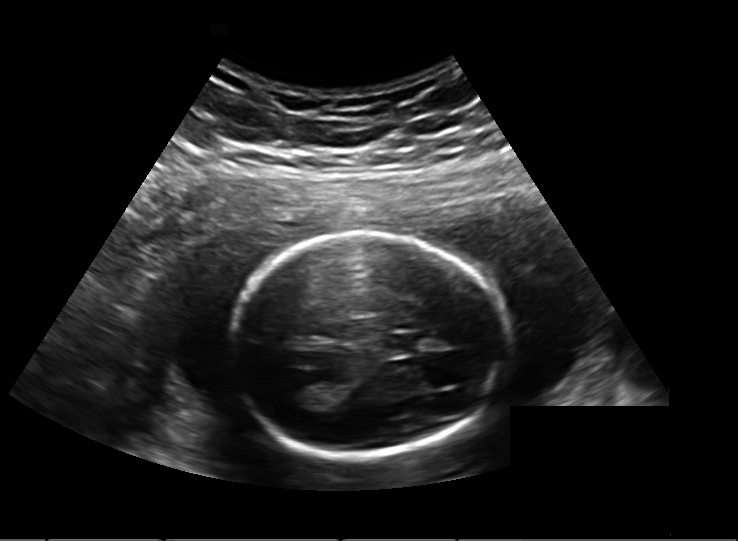
Estimate the fetal head circumference from this 2D ultrasound.

Head circumference: 164.8 mm (image width 149.5 mm).